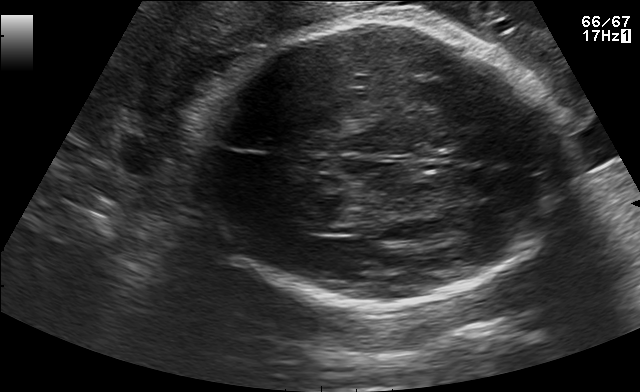
Fetal brain, trans-thalamic plane. Locate the fetal head.

Head: [188,20,568,306]